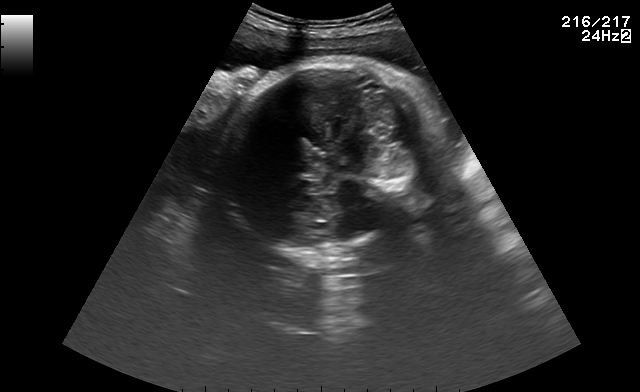
In this fetal brain, trans-cerebellum plane, give the bounding box of the fetal head.

[216,62,438,248]